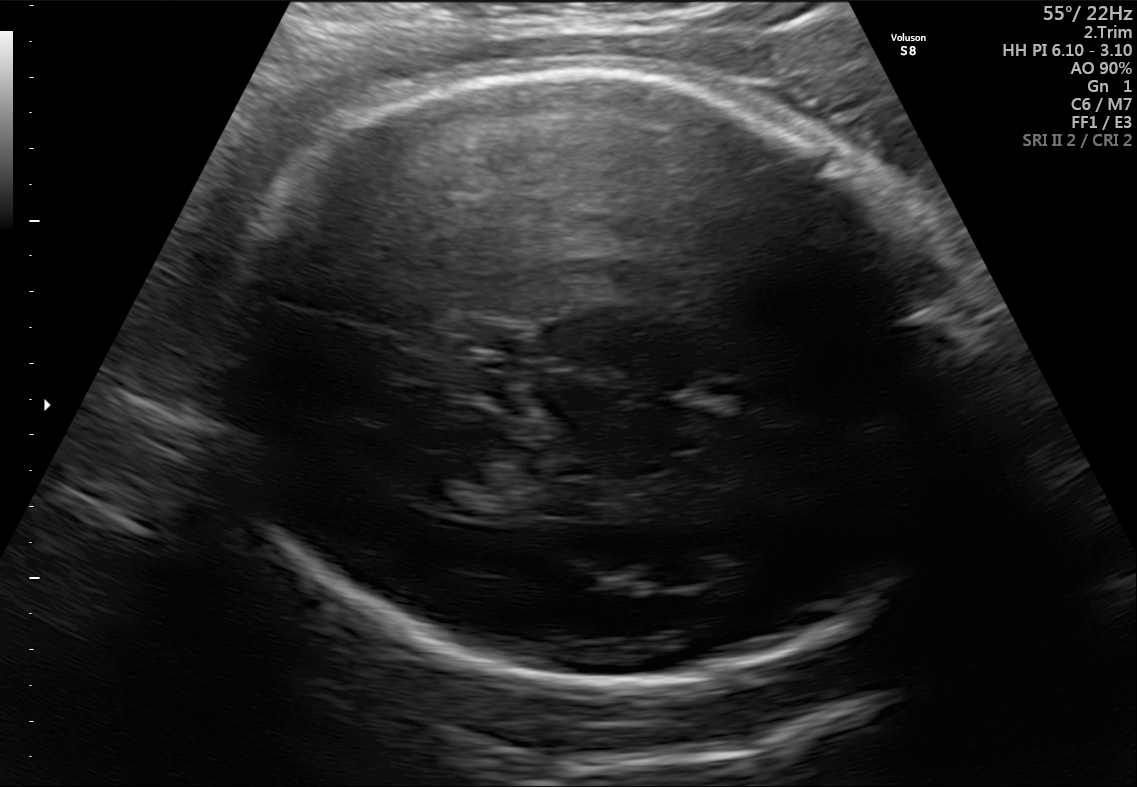
Fetal brain, trans-thalamic plane. Give [x1,y1,x2,y2] bounding boxes for each visible structure among: fetal head, CSP, LV.

Head: [213,70,988,681]